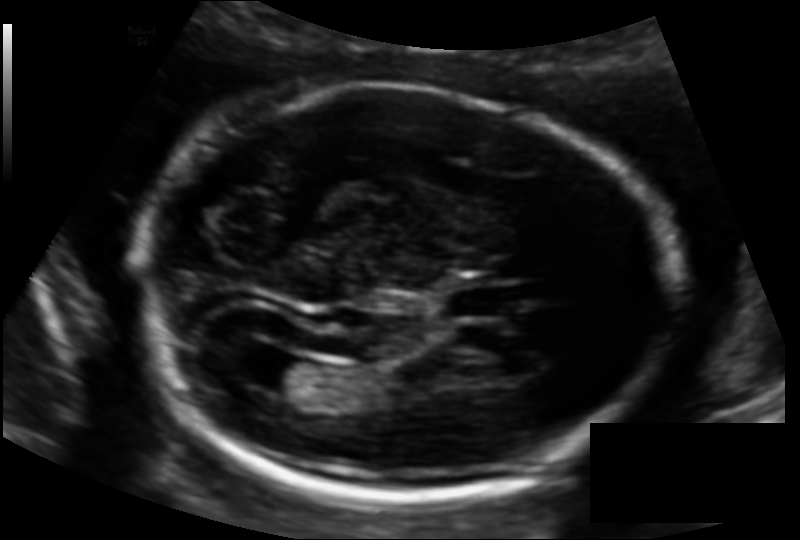
Fetal head ultrasound. Image width: 103.6 mm. Locate the cavum septum pellucidum.

CSP: [442,276,517,320]